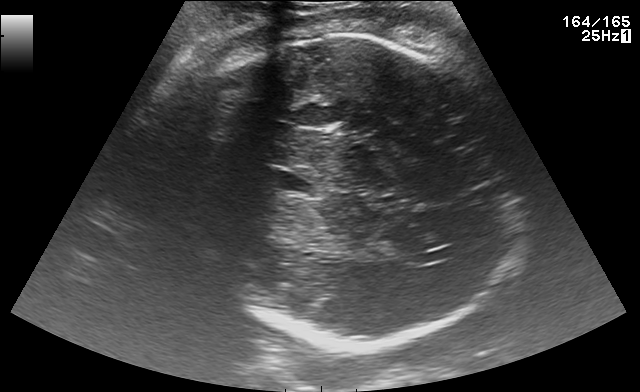
In this fetal brain, trans-thalamic plane, give the bounding box of the cavum septum pellucidum.

[276,169,313,193]